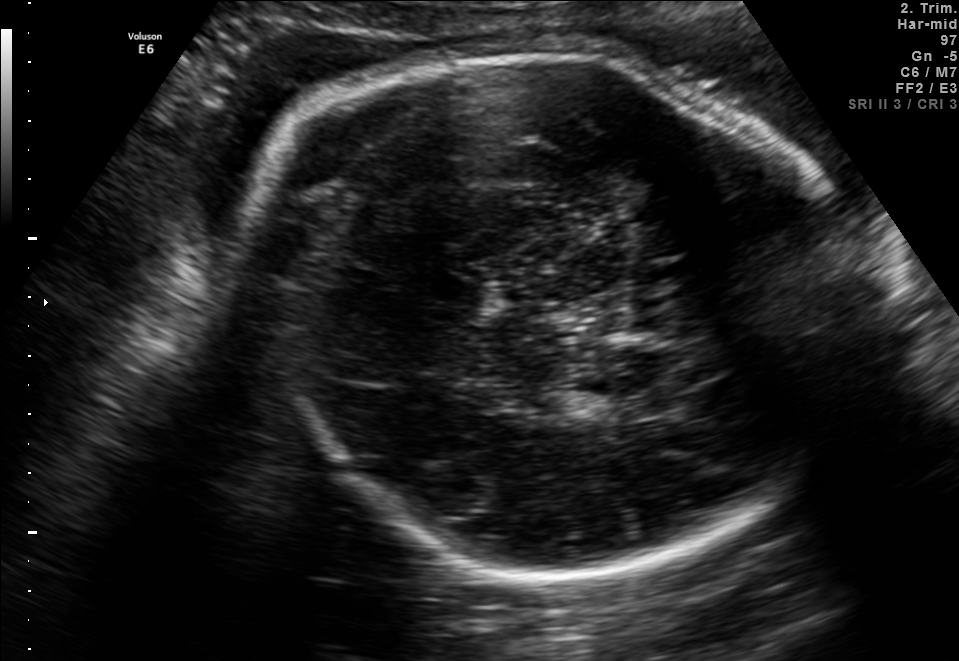
Classify this ultrasound image as one of these — fetal abdomen, fetal brain, fetal femur, fetal thorax, maternal cervix, or other. If it's fetal brain and one of the three standard brain planes (trans-thalamic, trans-cerebellum, trans-ventricular), name which.

Fetal brain (trans-thalamic plane)